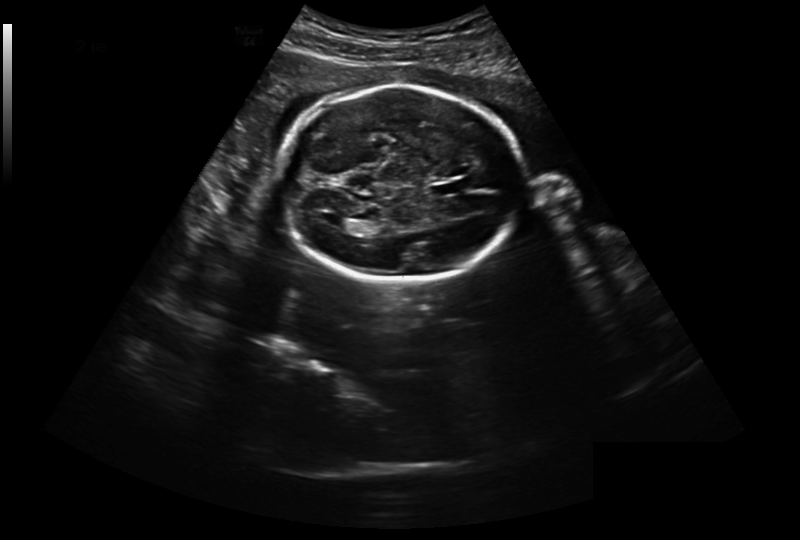
In this fetal head ultrasound, give the bounding box of the fetal head. Image width: 241.1 mm.

[279,86,525,281]